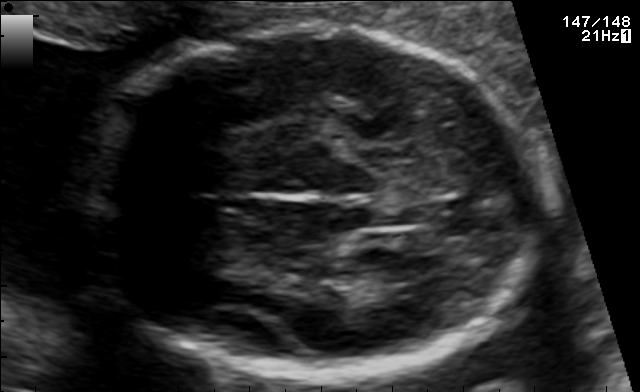
Fetal brain, trans-thalamic plane. Give [x1,y1,x2,y2] bounding boxes for each visible structure among: fetal head, CSP, LV.

Head: [77,24,541,379]